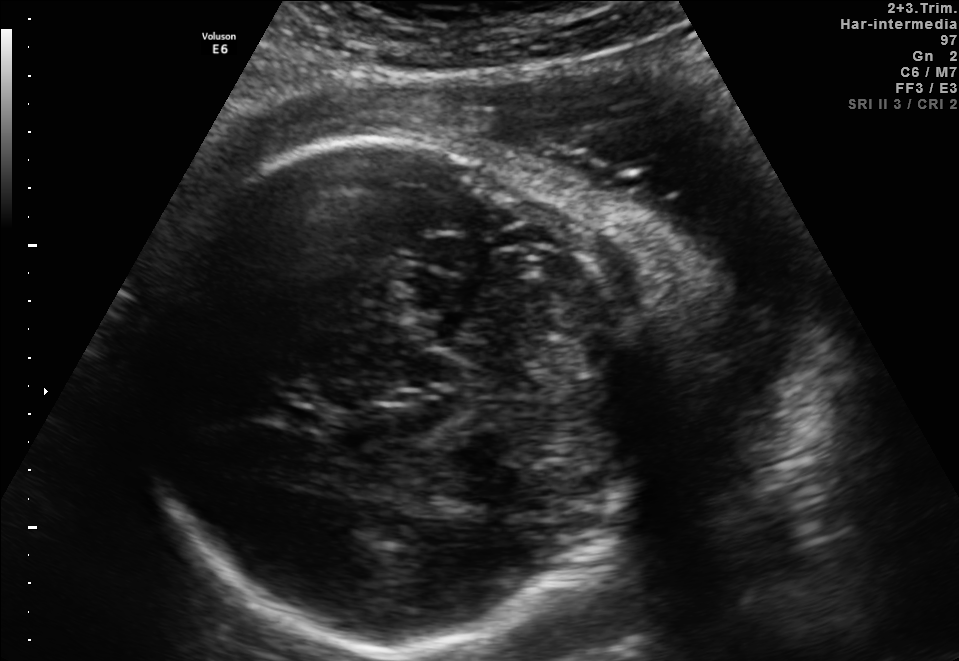
Fetal brain, trans-thalamic plane. Locate the fetal head and, if visible, the cavum septum pellucidum (CSP) and lateral ventricle (LV). Give bounding boxes as [x1,y1,x2,y2].

Head: [130,134,645,651]
CSP: [262,395,326,438]